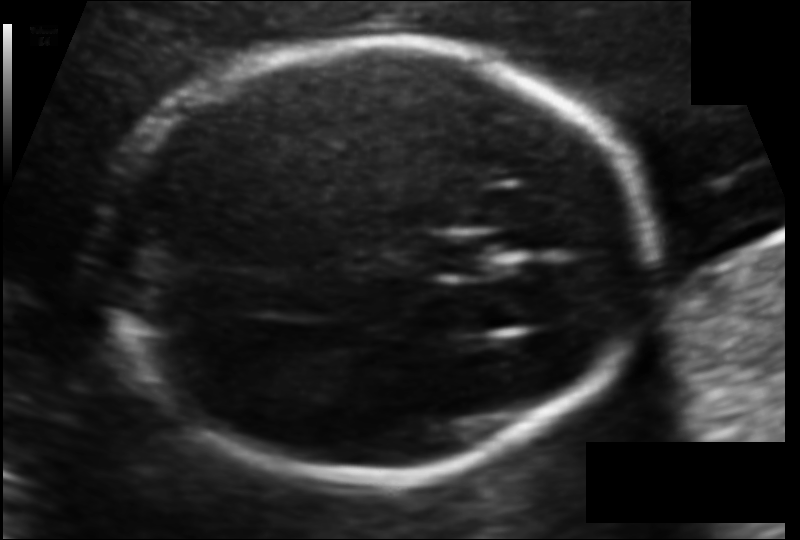
Estimate the fetal head circumference from this 2D ultrasound.

Head circumference: 167.4 mm (image width 83.5 mm).